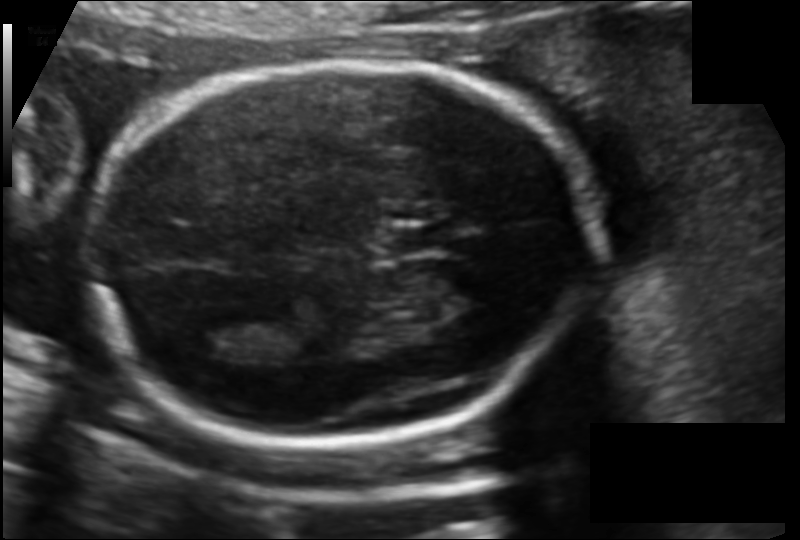
Fetal head ultrasound. Image width: 96.2 mm. Locate the cavum septum pellucidum.

CSP: [379,221,455,259]